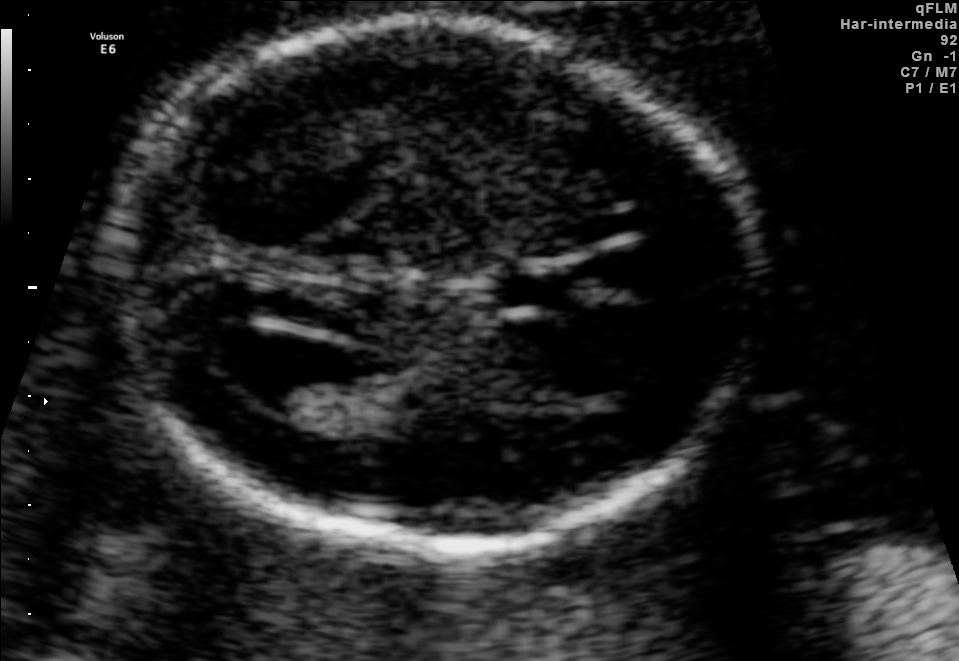
Which standard ultrasound plane is shown: fetal abdomen, fetal brain, fetal femur, fetal thorax, maternal cervix, or other? If it's fetal brain and one of the three standard brain planes (trans-thalamic, trans-cerebellum, trans-ventricular), name which.

Fetal brain (trans-ventricular plane)